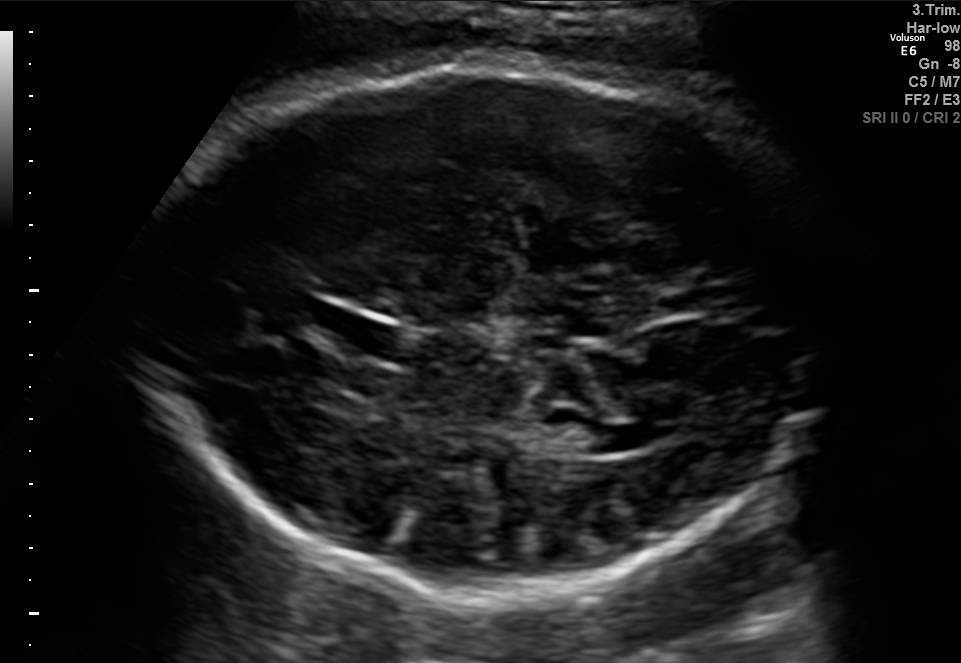
In this fetal brain, trans-thalamic plane, give bounding boxes for the head outline, cavum septum pellucidum (CSP), and lateral ventricle (LV), where visible.

Head: [131,70,830,589]
CSP: [328,309,419,369]
Lateral ventricle: [535,420,618,454]